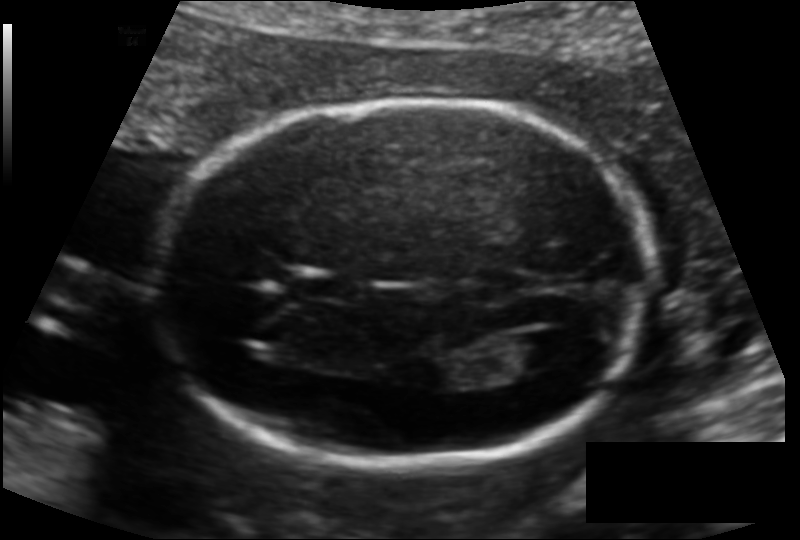
Fetal head ultrasound. Image width: 102.6 mm. Locate the lateral ventricle.

Lateral ventricle: [500,326,576,374]